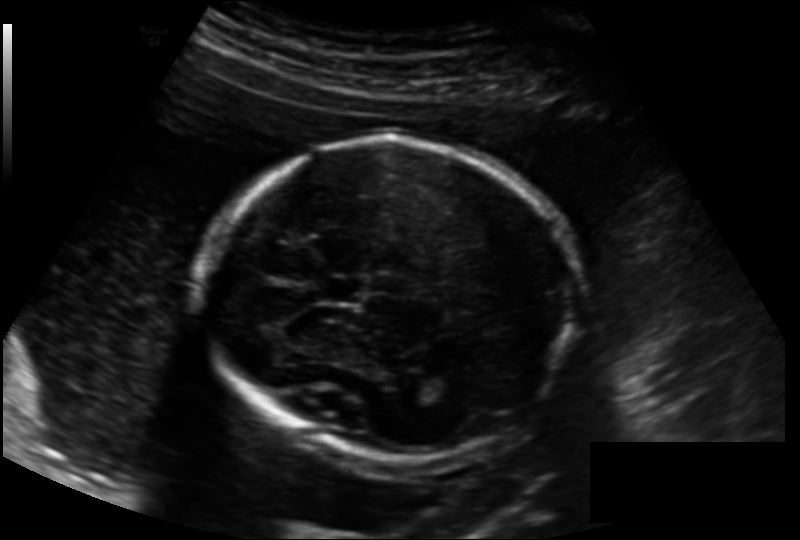
Measure the fetal head circumference shown in this ultrasound image. Image width: 126.5 mm.

Head circumference: 177.8 mm.